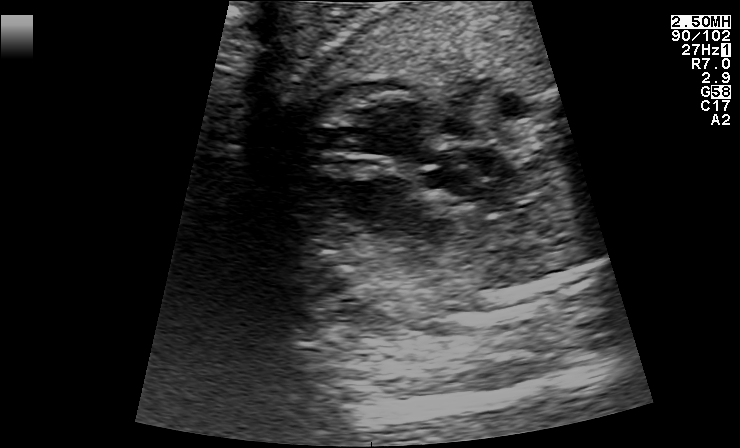
Classify this ultrasound image as one of these — fetal abdomen, fetal brain, fetal femur, fetal thorax, maternal cervix, or other. If it's fetal brain and one of the three standard brain planes (trans-thalamic, trans-cerebellum, trans-ventricular), name which.

Fetal thorax